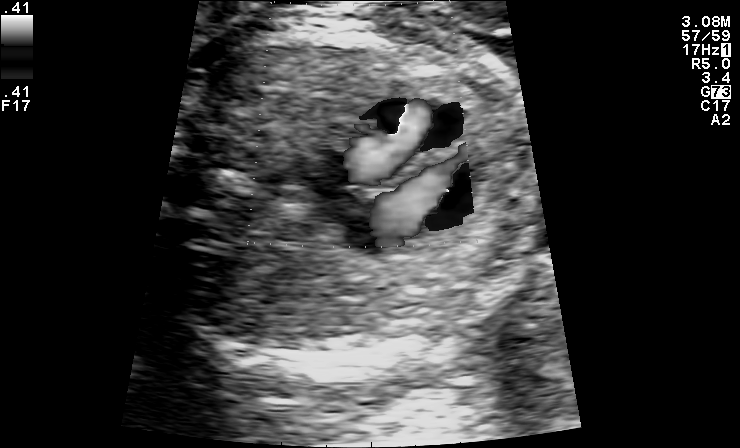
This is a 2D ultrasound frame. Does it show fetal abdomen, fetal brain, fetal femur, fetal thorax, maternal cervix, or other? If it's fetal brain and one of the three standard brain planes (trans-thalamic, trans-cerebellum, trans-ventricular), name which.

Other